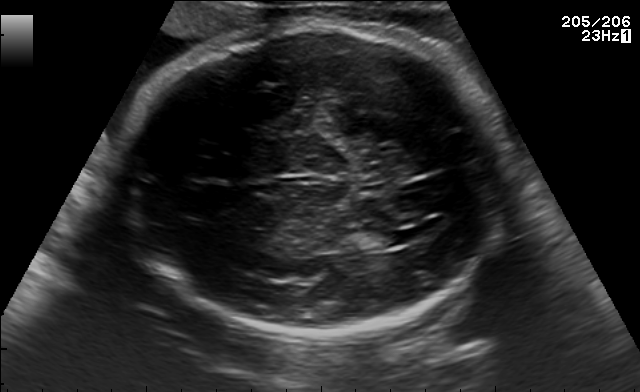
Fetal brain, trans-ventricular plane. Where is the fetal head?

Head bounding box: [123,24,511,338]